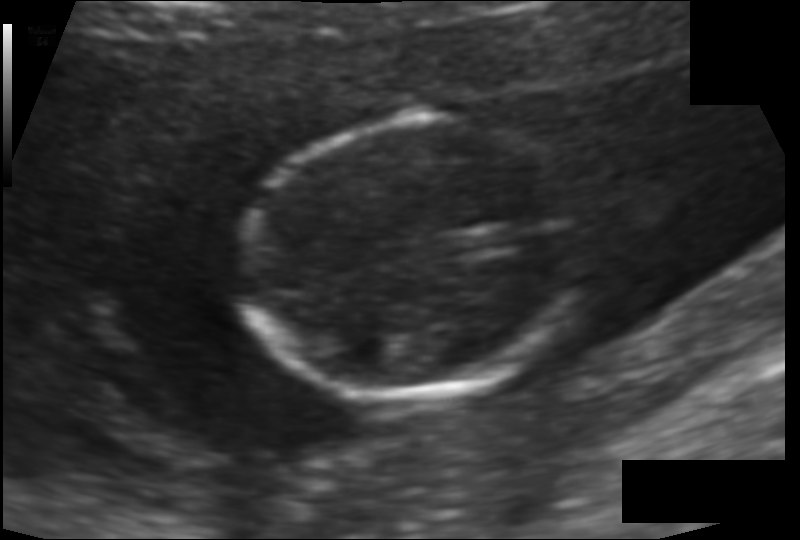
From this fetal ultrasound, estimate the head circumference (image width 77.6 mm).

Head circumference: 99.4 mm.